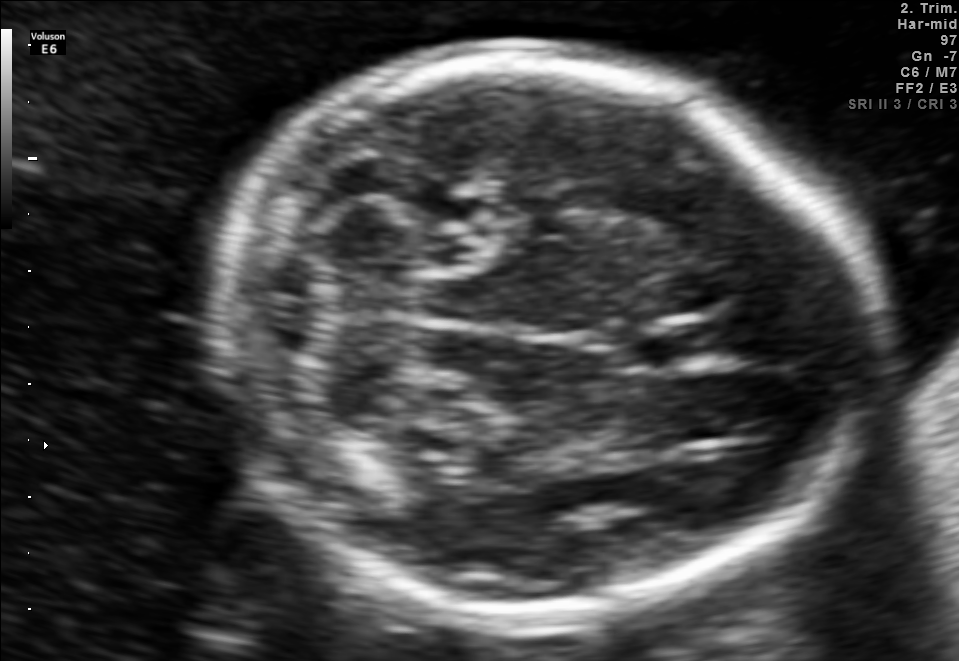
Fetal brain, trans-cerebellum plane. Give [x1,y1,x2,y2] bounding boxes for each visible structure among: fetal head, CSP, LV.

Head: [214,59,867,618]
CSP: [621,310,732,374]